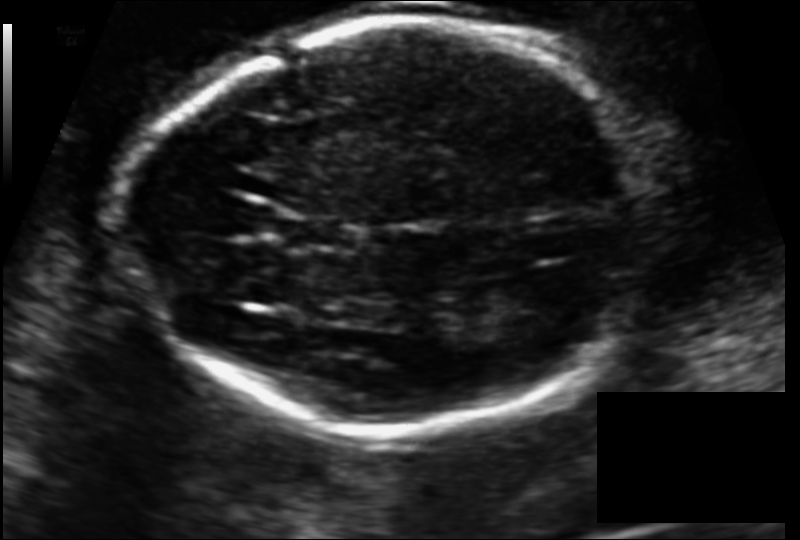
Fetal head ultrasound. Image width: 98.9 mm. Locate the cavum septum pellucidum.

CSP: [283,218,355,248]